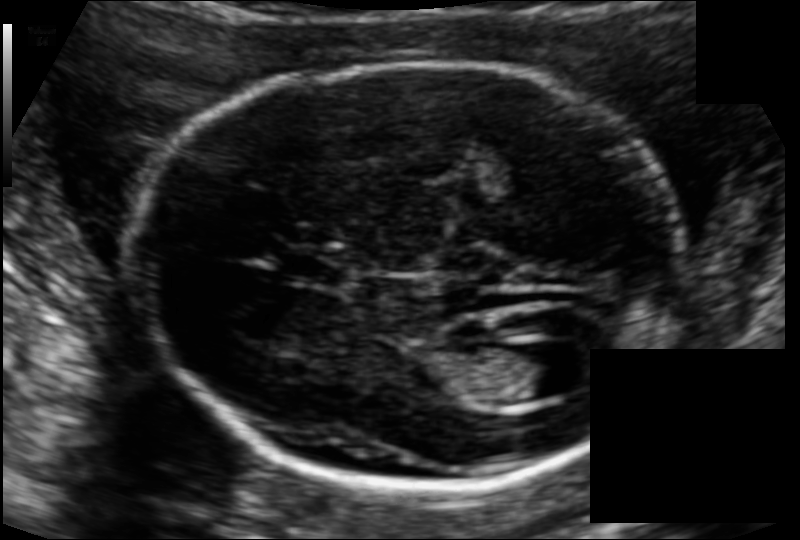
In this fetal head ultrasound, give the bounding box of the fetal head. Image width: 88.5 mm.

[123,65,692,484]